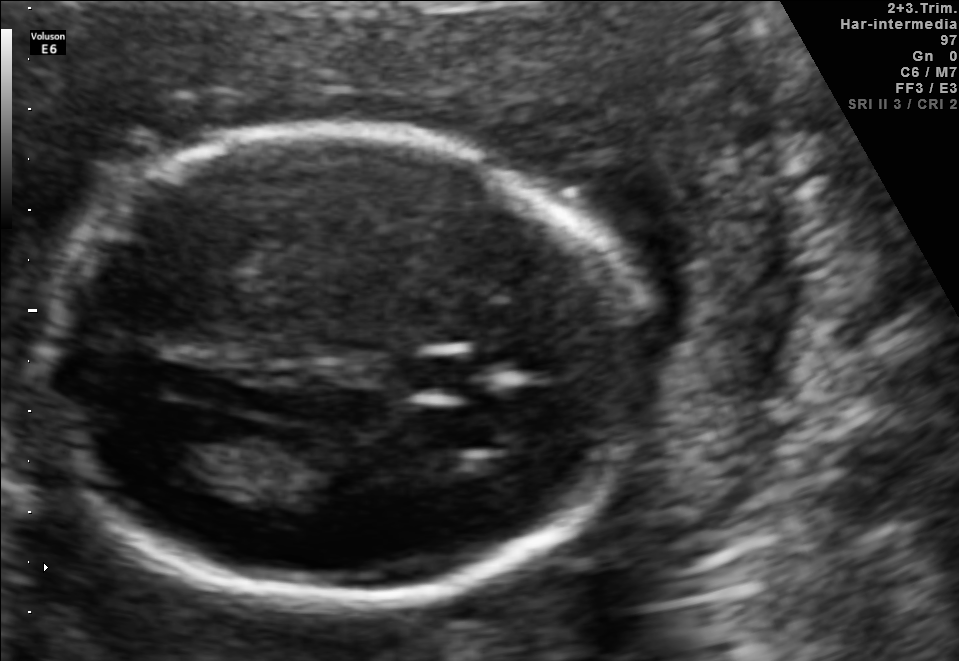
Fetal brain, trans-ventricular plane. Where is the fetal head?

Head bounding box: [33,118,662,617]